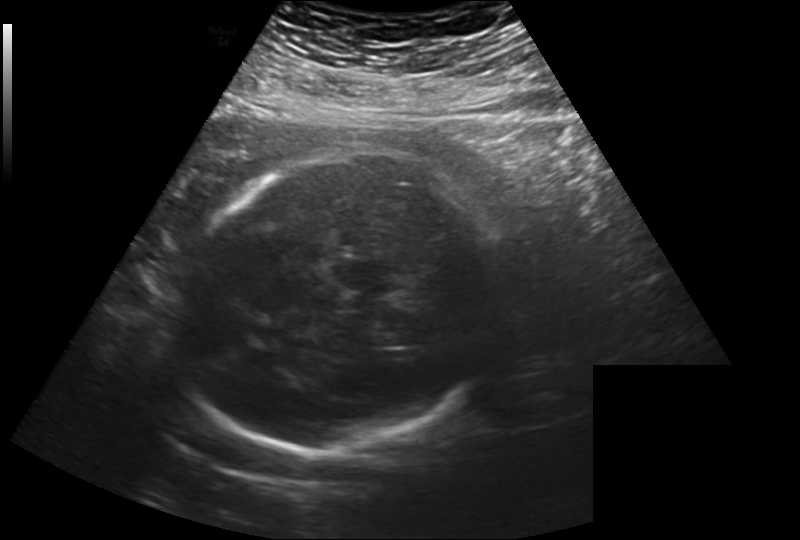
Fetal head ultrasound. Image width: 208.0 mm. Locate the fetal head.

Head: [177,154,500,453]